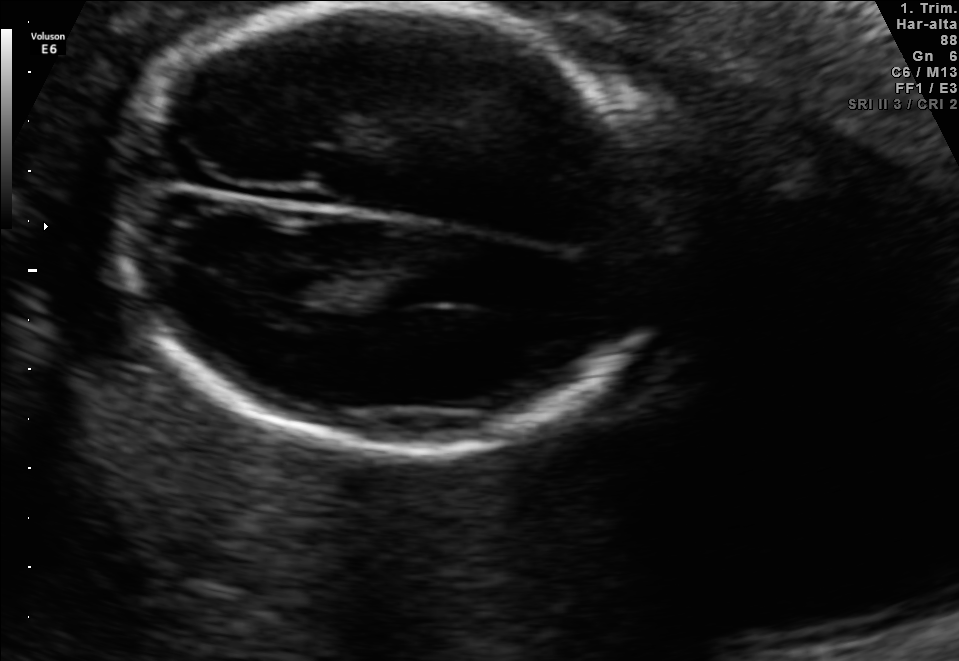
Fetal brain, trans-thalamic plane. Give [x1,y1,x2,y2] bounding boxes for each visible structure among: fetal head, CSP, LV.

Head: [122,3,663,458]